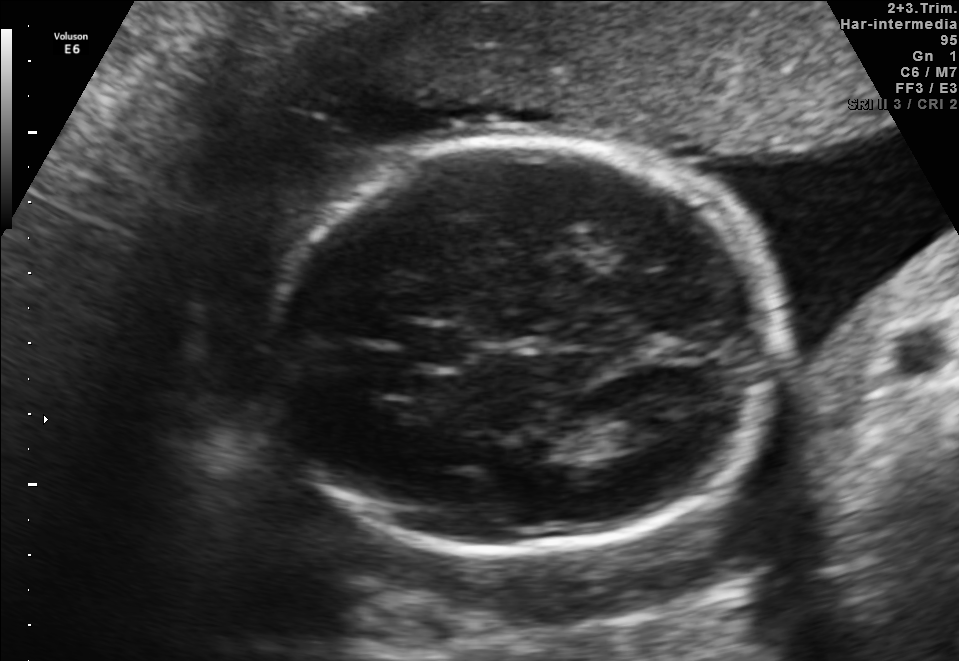
Fetal brain, trans-thalamic plane. Locate the lateral ventricle.

Lateral ventricle: [606,404,678,454]